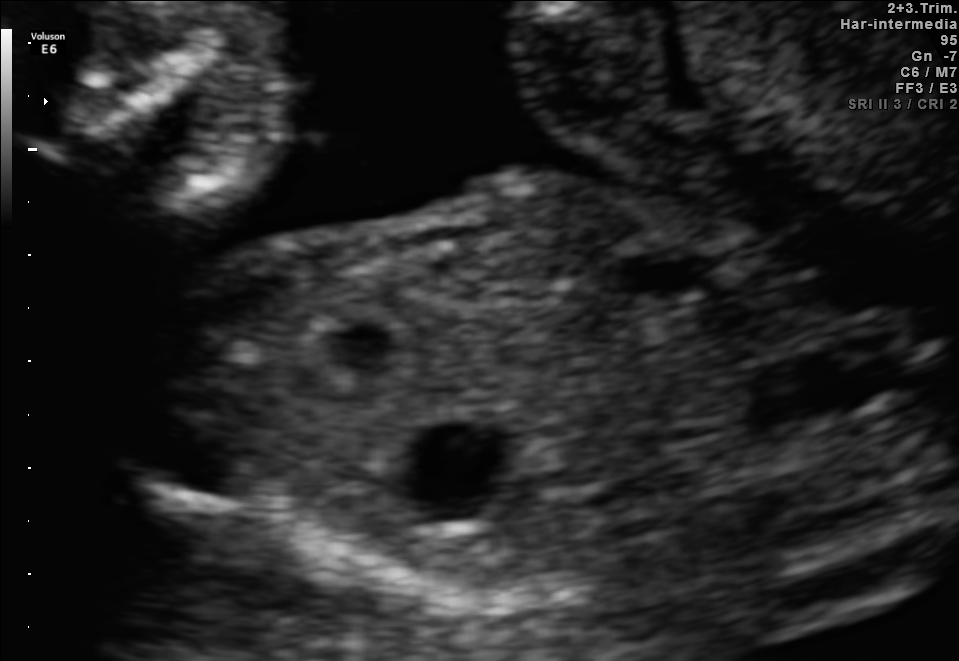
Classify this ultrasound image as one of these — fetal abdomen, fetal brain, fetal femur, fetal thorax, maternal cervix, or other. If it's fetal brain and one of the three standard brain planes (trans-thalamic, trans-cerebellum, trans-ventricular), name which.

Other